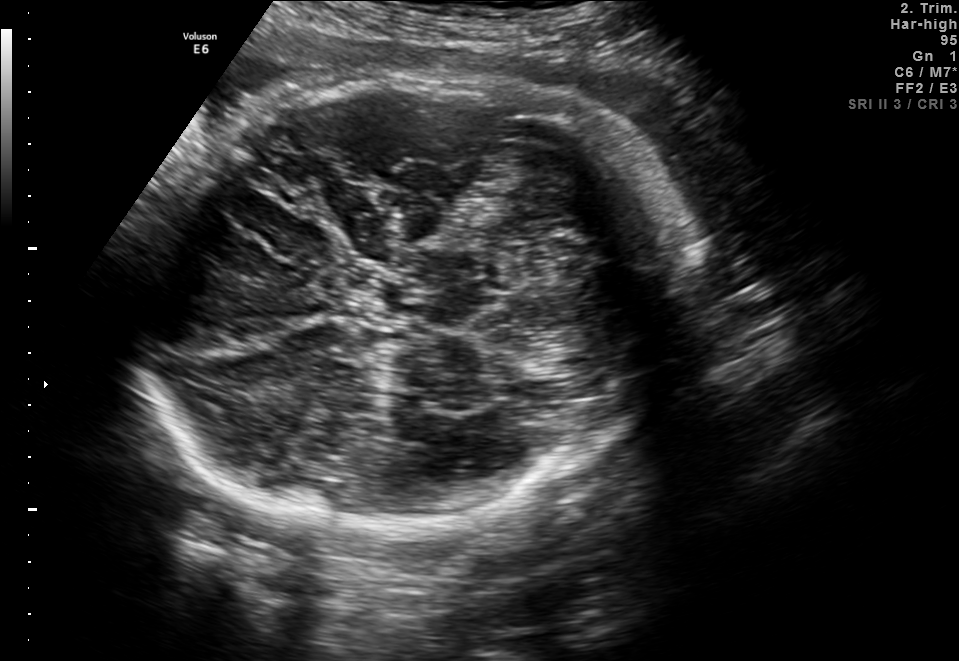
Fetal brain, trans-thalamic plane. Locate the fetal head.

Head: [127,73,690,534]